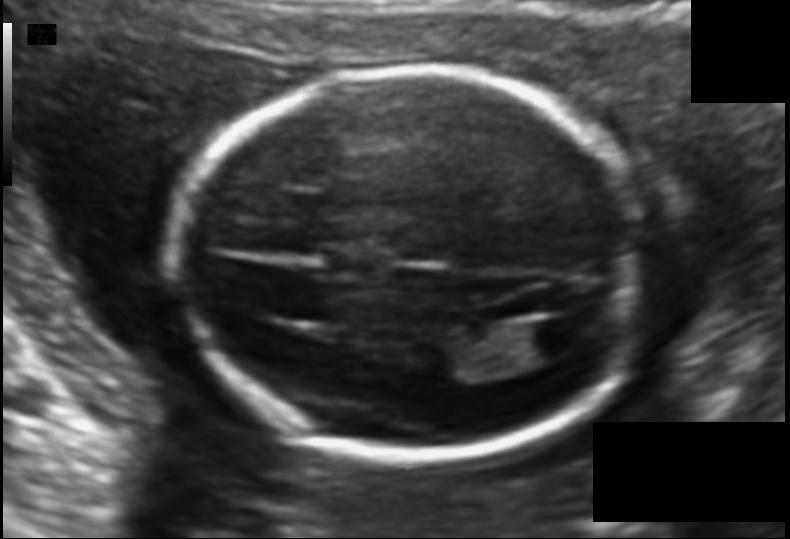
In this fetal head ultrasound, give the bounding box of the lateral ventricle. Image width: 95.9 mm.

[508,308,595,369]